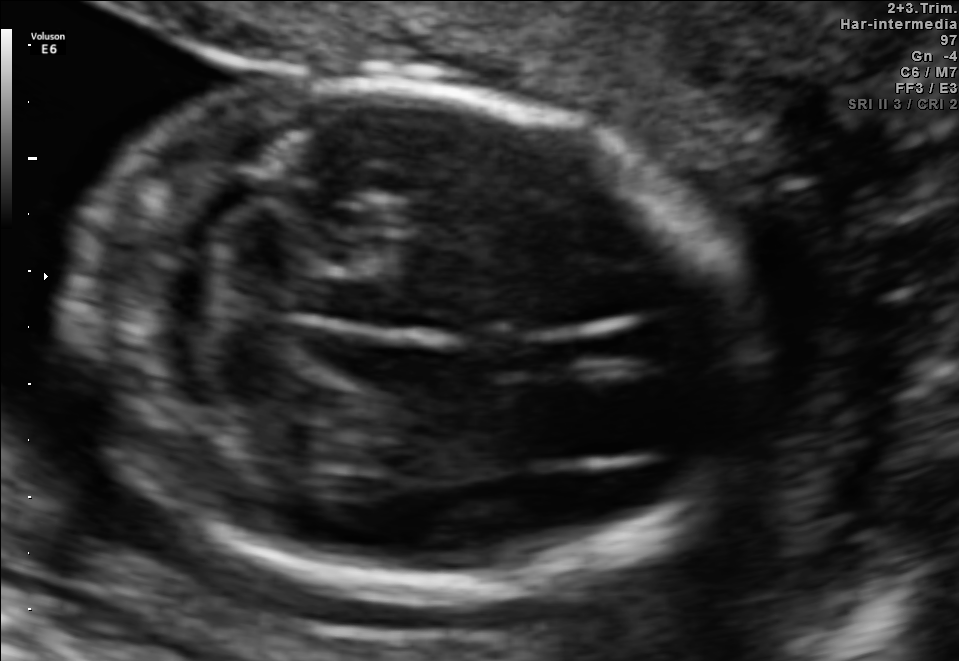
In this fetal brain, trans-cerebellum plane, give bounding boxes for the head outline, cavum septum pellucidum (CSP), and lateral ventricle (LV), where visible.

Head: [69,84,750,585]
CSP: [478,330,581,381]